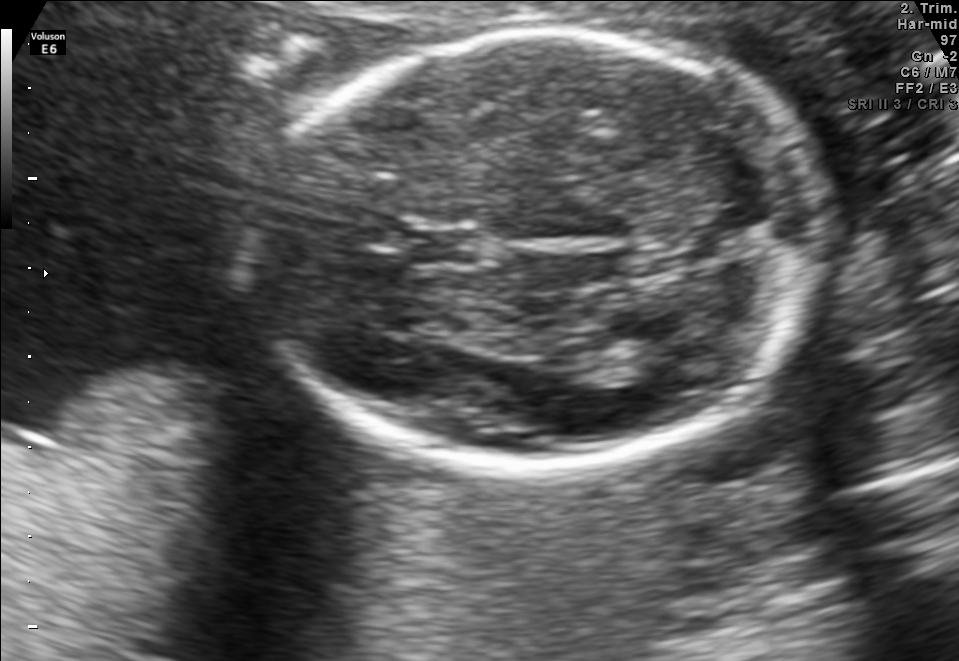
Fetal brain, trans-thalamic plane. Locate the fetal head and, if visible, the cavum septum pellucidum (CSP) and lateral ventricle (LV). Give bounding boxes as [x1,y1,x2,y2].

Head: [257,34,820,463]
CSP: [414,230,475,262]